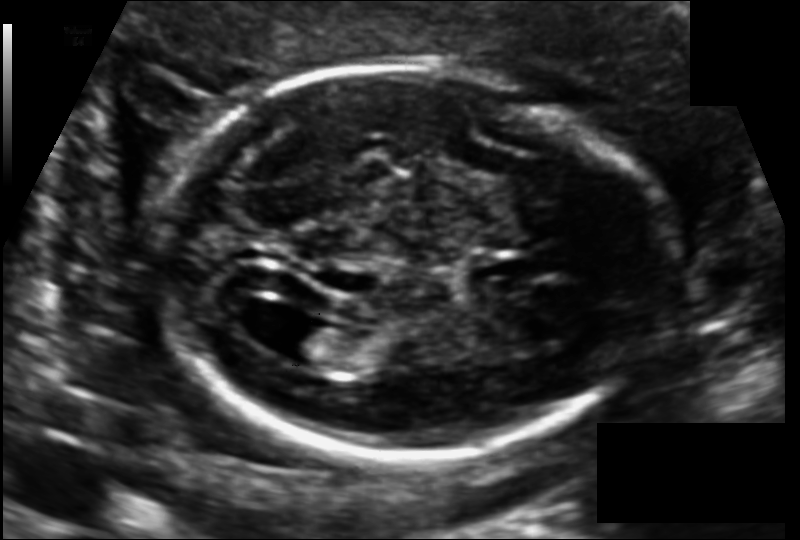
In this fetal head ultrasound, give bounding boxes for the head outline, cavum septum pellucidum (CSP), and lateral ventricle (LV), where visible. Image width: 94.6 mm.

Head: [157,65,668,455]
Lateral ventricle: [271,313,351,376]